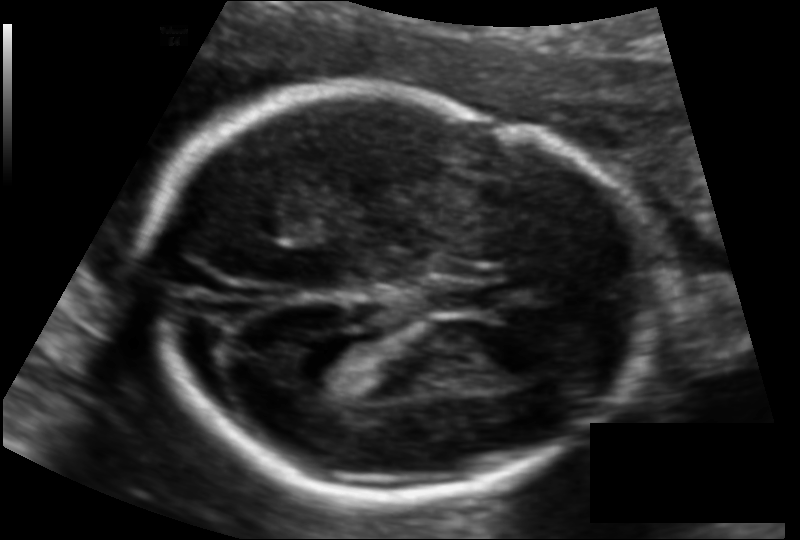
Estimate the fetal head circumference from this 2D ultrasound.

Head circumference: 178.0 mm (image width 93.9 mm).